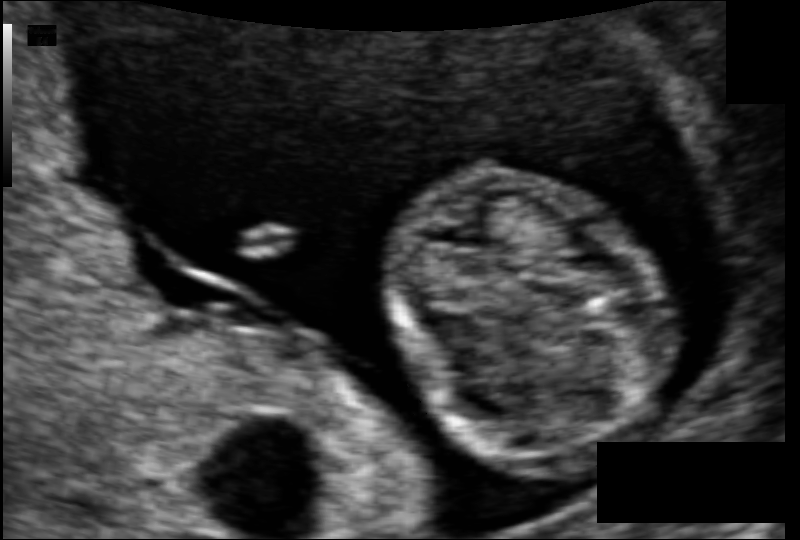
What is the fetal head circumference? Image width is 59.6 mm.

70.5 mm